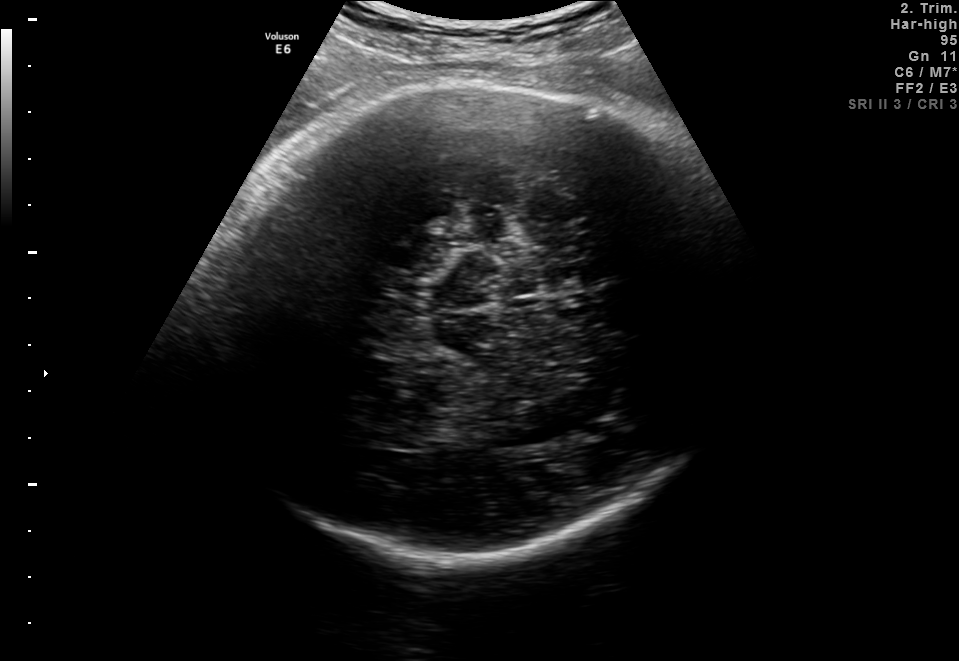
Fetal brain, trans-thalamic plane. Locate the fetal head.

Head: [202,83,739,554]